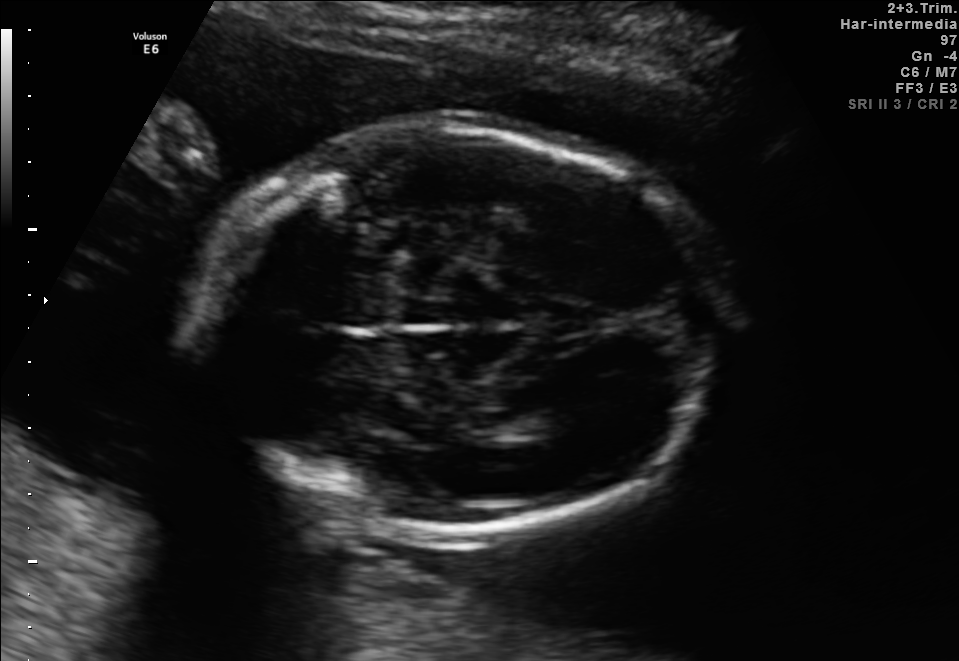
Fetal brain, trans-thalamic plane. Where is the fetal head?

Head bounding box: [190,128,719,533]